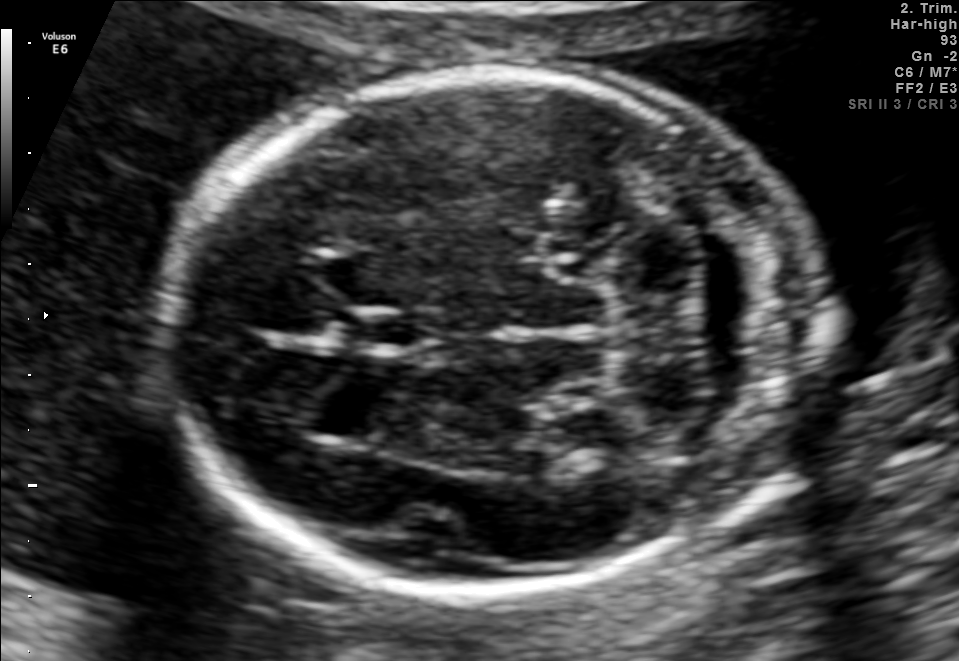
Fetal brain, trans-cerebellum plane. Locate the fetal head.

Head: [167,74,818,595]